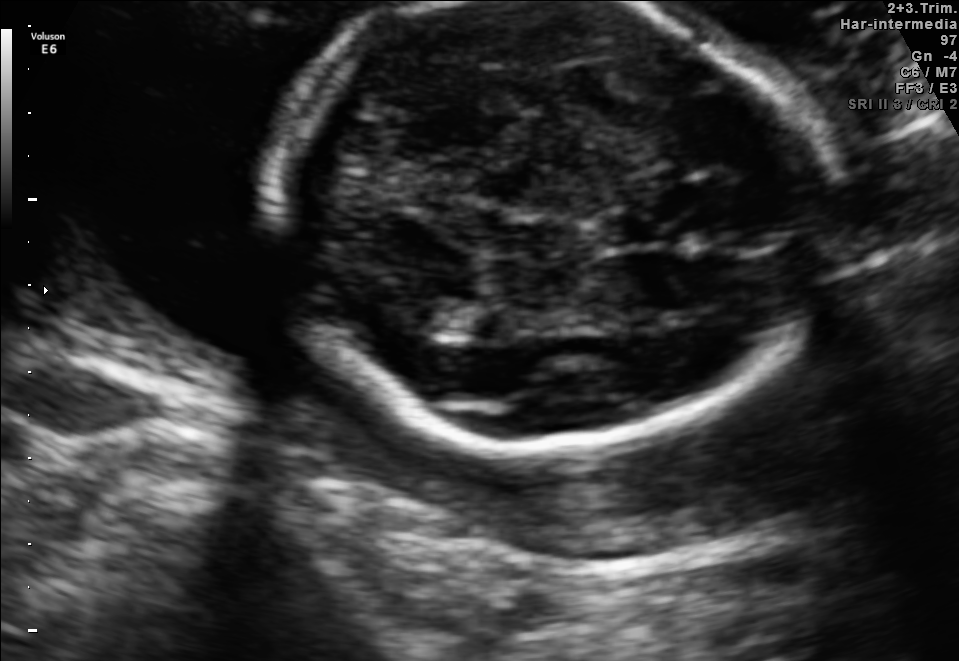
Fetal brain, trans-thalamic plane. Locate the cavum septum pellucidum.

CSP: [596,211,658,249]